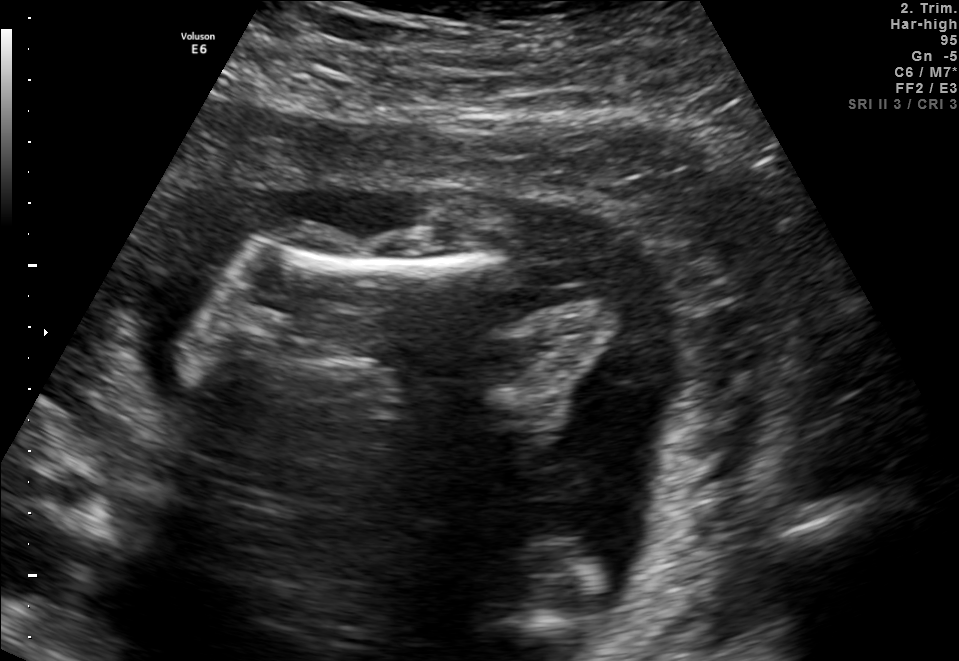
This is a 2D ultrasound frame. Does it show fetal abdomen, fetal brain, fetal femur, fetal thorax, maternal cervix, or other? If it's fetal brain and one of the three standard brain planes (trans-thalamic, trans-cerebellum, trans-ventricular), name which.

Other